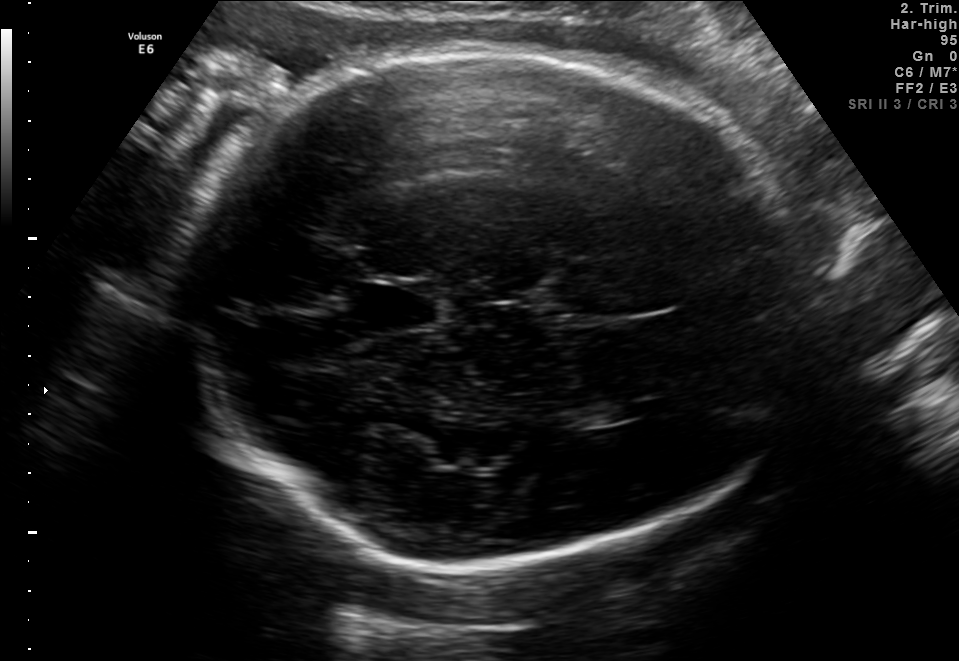
In this fetal brain, trans-thalamic plane, give the bounding box of the fetal head.

[176,47,811,562]